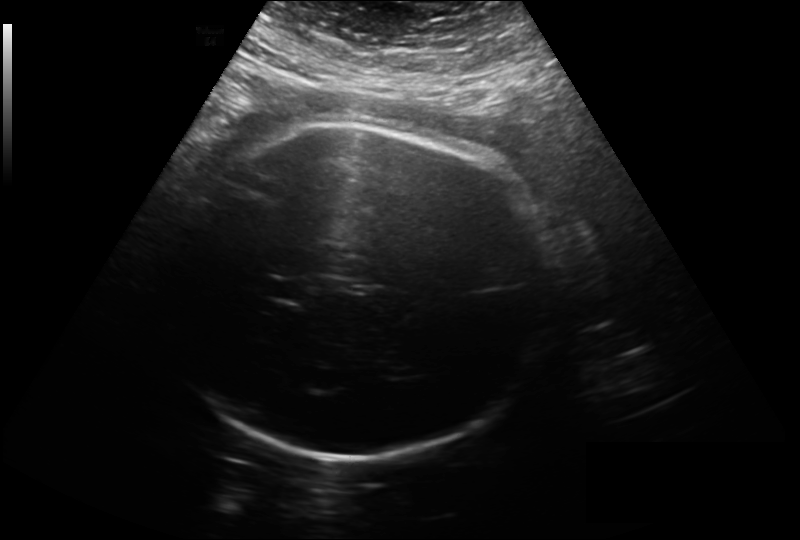
Fetal head ultrasound. Image width: 208.8 mm. Where is the fetal head?

Head bounding box: [167,123,546,460]